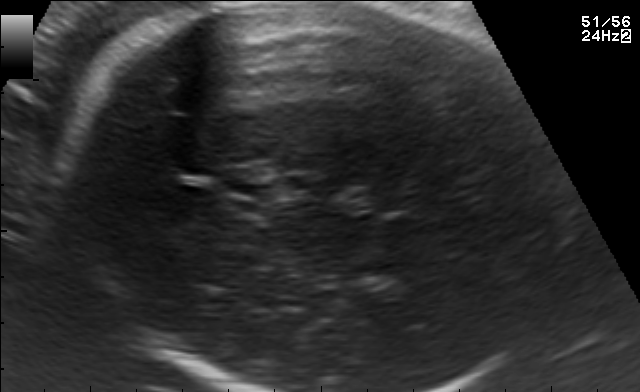
Fetal brain, trans-thalamic plane. Give [x1,y1,x2,y2] bounding boxes for each visible structure among: fetal head, CSP, LV.

Head: [69,4,553,391]